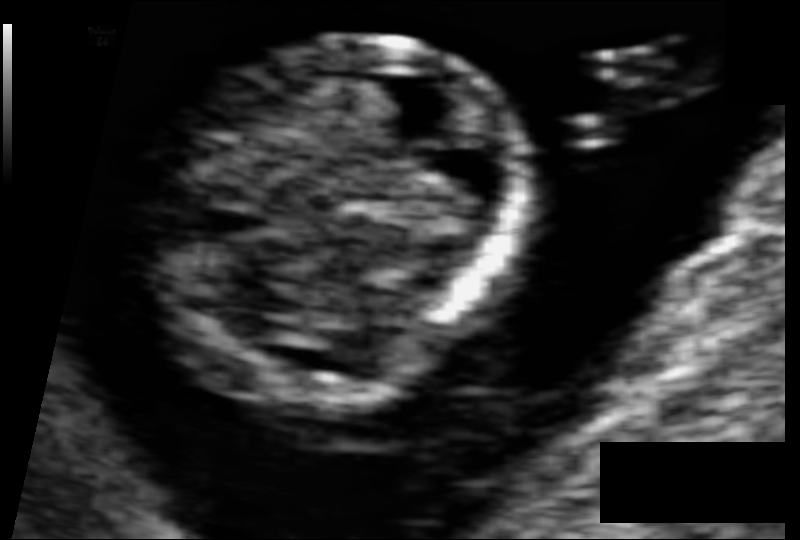
Fetal head ultrasound. Image width: 43.4 mm. Locate the fetal head.

Head: [142,36,525,408]